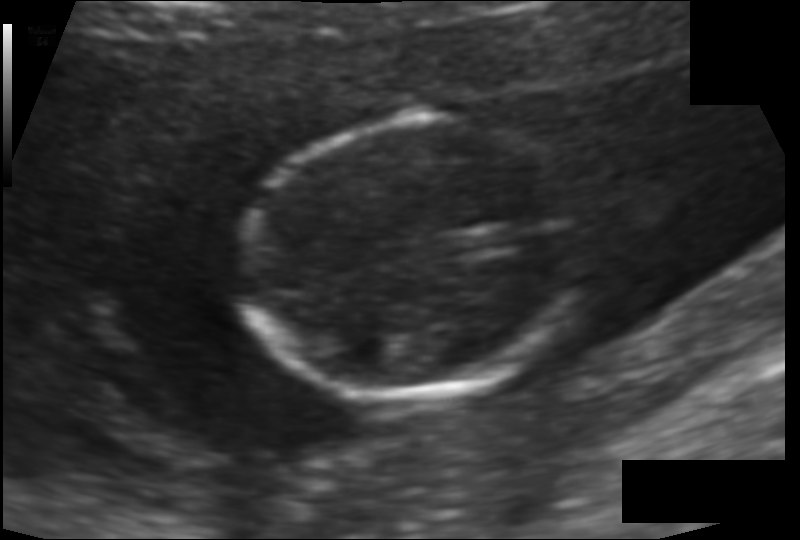
What is the fetal head circumference? Image width is 77.6 mm.

99.4 mm